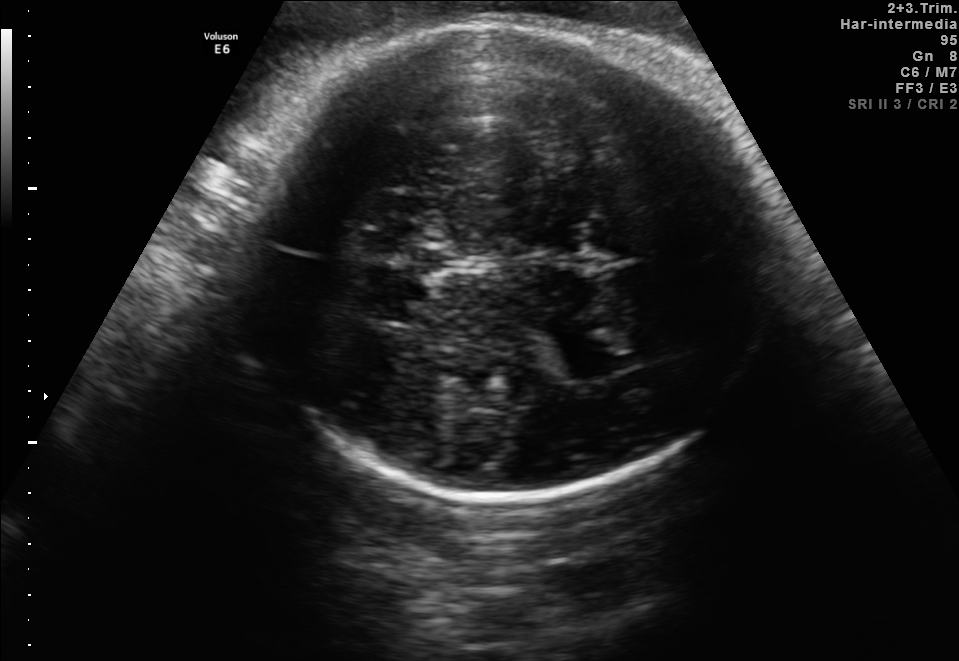
In this fetal brain, trans-thalamic plane, give bounding boxes for the head outline, cavum septum pellucidum (CSP), and lateral ventricle (LV), where visible.

Head: [240,24,781,501]